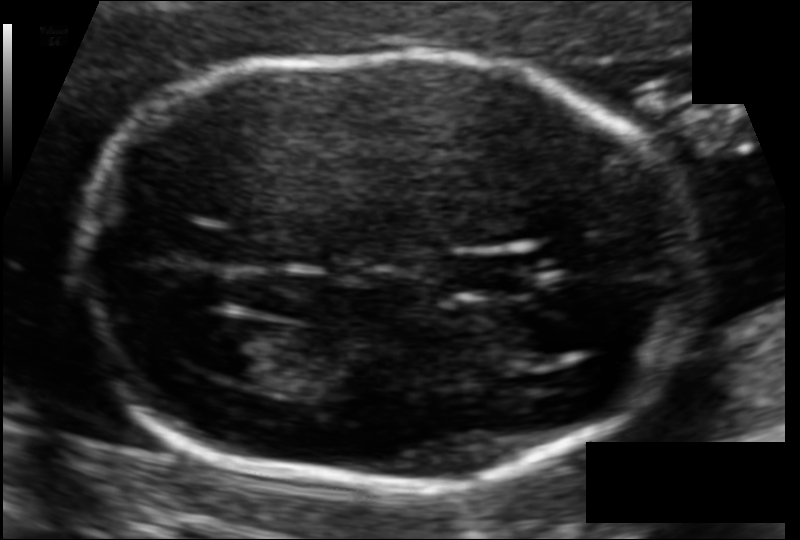
Fetal head ultrasound. Image width: 73.9 mm. Where is the lateral ventricle?

Lateral ventricle bounding box: [197,311,296,388]